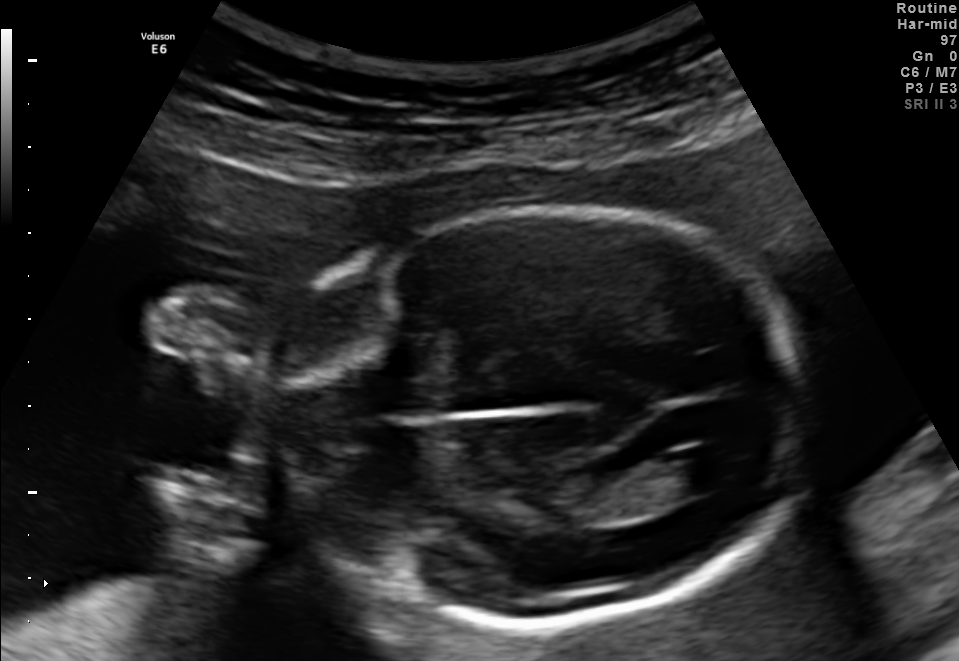
In this fetal brain, trans-ventricular plane, give bounding boxes for the head outline, cavum septum pellucidum (CSP), and lateral ventricle (LV), where visible.

Head: [270,201,821,630]
Lateral ventricle: [676,434,749,496]